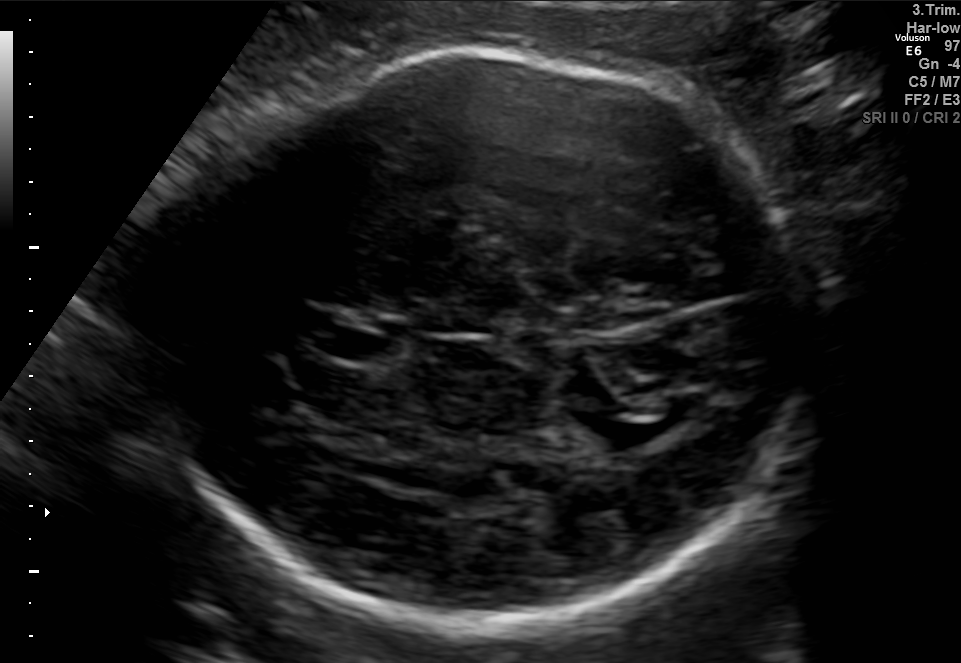
Fetal brain, trans-thalamic plane. Locate the cavum septum pellucidum.

CSP: [314,320,389,368]